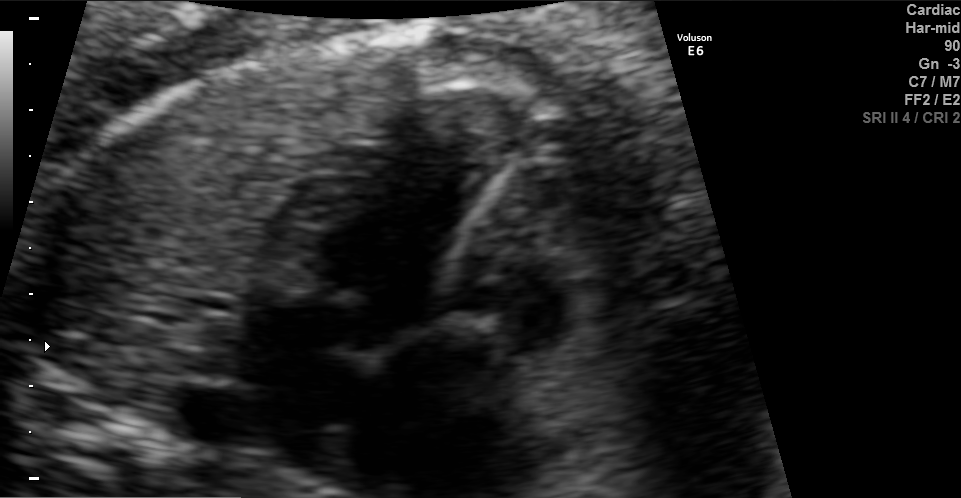
Identify the standard plane in this ultrasound image: fetal abdomen, fetal brain, fetal femur, fetal thorax, maternal cervix, or other. If it's fetal brain and one of the three standard brain planes (trans-thalamic, trans-cerebellum, trans-ventricular), name which.

Fetal thorax